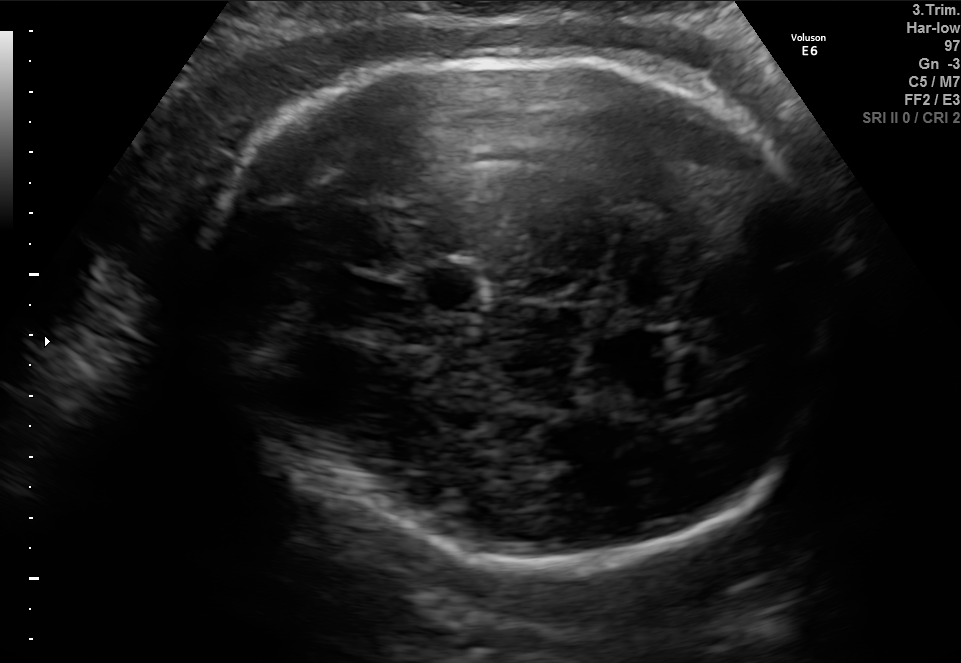
This is a 2D ultrasound frame. Does it show fetal abdomen, fetal brain, fetal femur, fetal thorax, maternal cervix, or other? If it's fetal brain and one of the three standard brain planes (trans-thalamic, trans-cerebellum, trans-ventricular), name which.

Fetal brain (trans-thalamic plane)